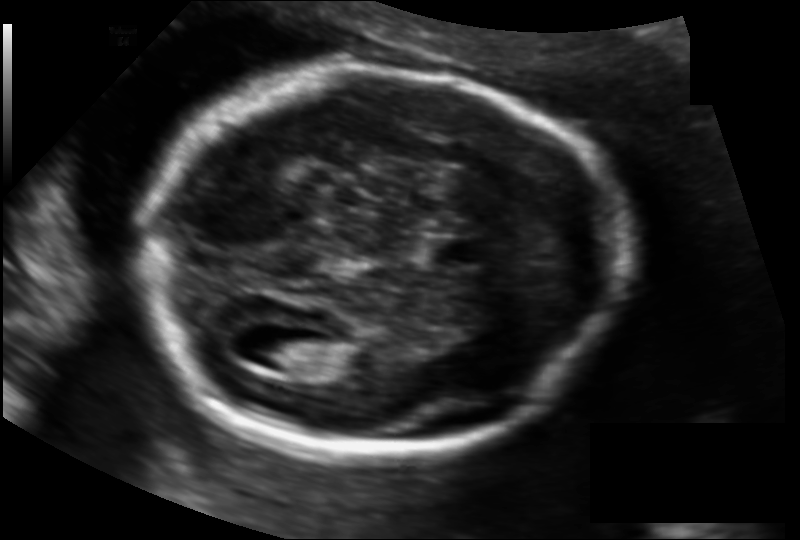
Fetal head ultrasound. Image width: 102.3 mm. Locate the lateral ventricle.

Lateral ventricle: [251,328,317,376]